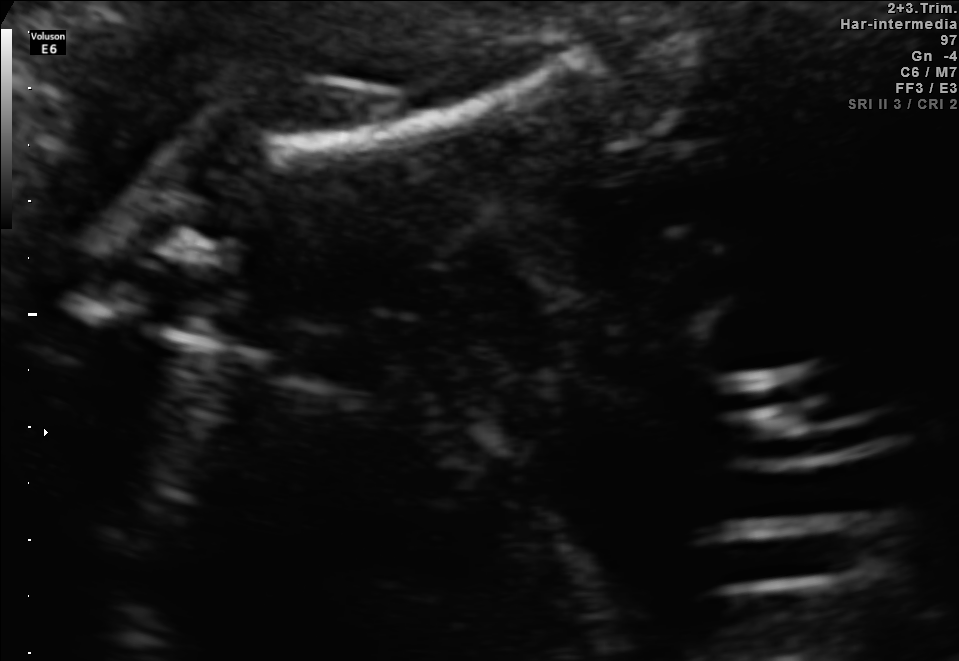
Which standard ultrasound plane is shown: fetal abdomen, fetal brain, fetal femur, fetal thorax, maternal cervix, or other? If it's fetal brain and one of the three standard brain planes (trans-thalamic, trans-cerebellum, trans-ventricular), name which.

Fetal femur